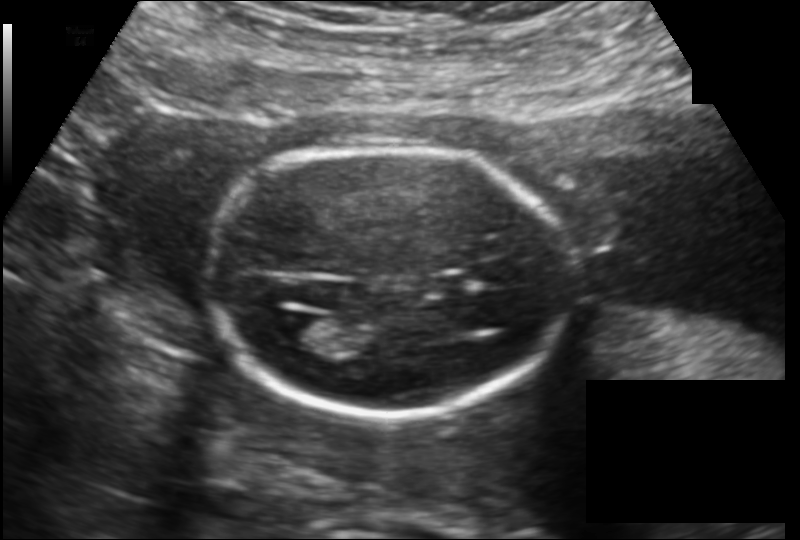
Estimate the fetal head circumference from this 2D ultrasound.

Head circumference: 156.6 mm (image width 119.1 mm).